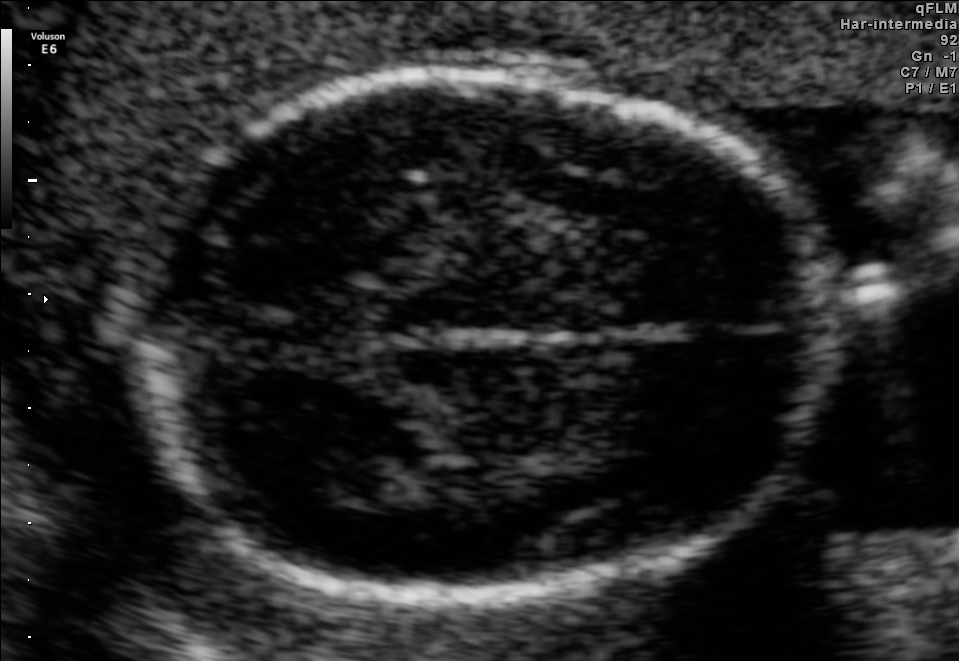
Which standard ultrasound plane is shown: fetal abdomen, fetal brain, fetal femur, fetal thorax, maternal cervix, or other? If it's fetal brain and one of the three standard brain planes (trans-thalamic, trans-cerebellum, trans-ventricular), name which.

Fetal brain (trans-thalamic plane)